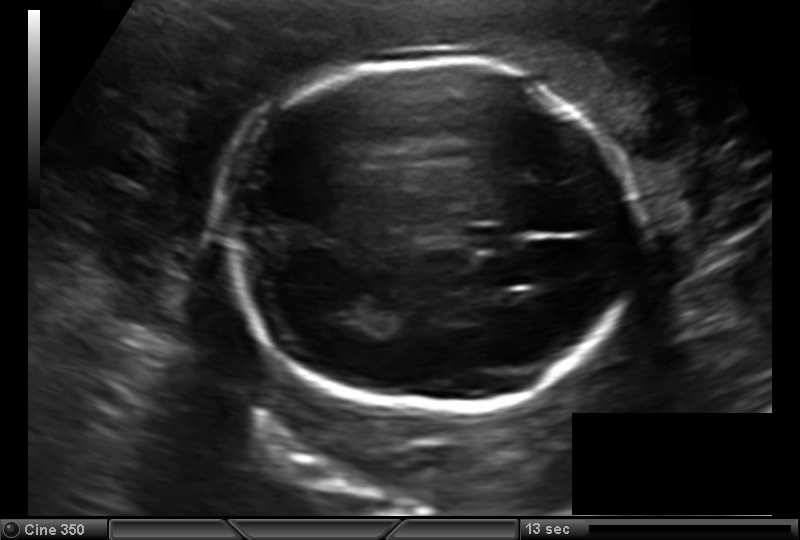
Estimate the fetal head circumference from this 2D ultrasound. Image width: 125.6 mm.

Head circumference: 198.9 mm.